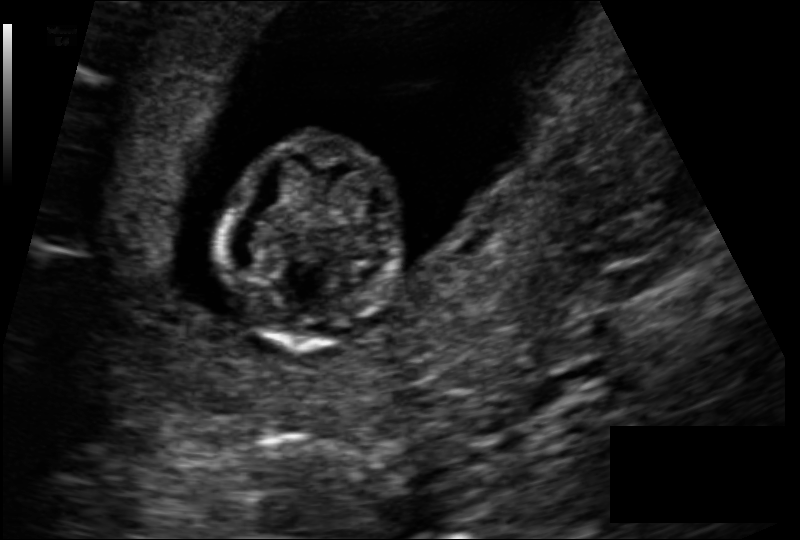
What is the fetal head circumference? Image width is 90.6 mm.

75.2 mm